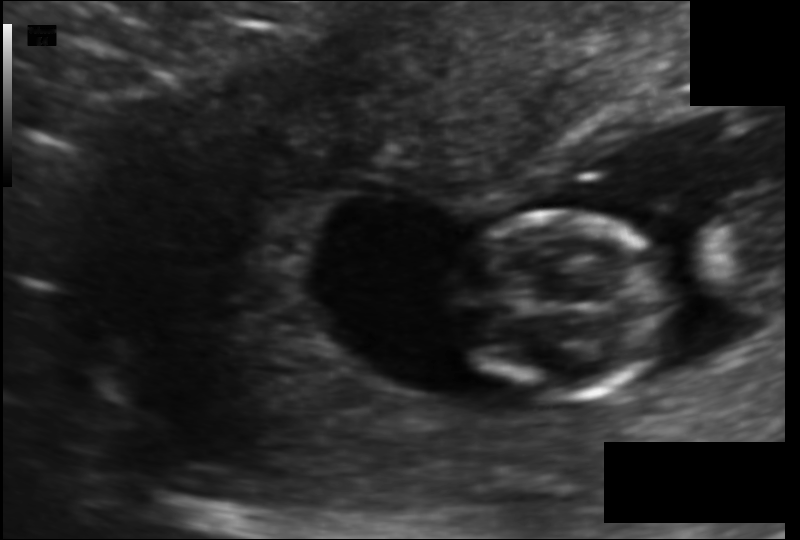
In this fetal head ultrasound, give the bounding box of the fetal head. Image width: 82.9 mm.

[450,212,670,400]